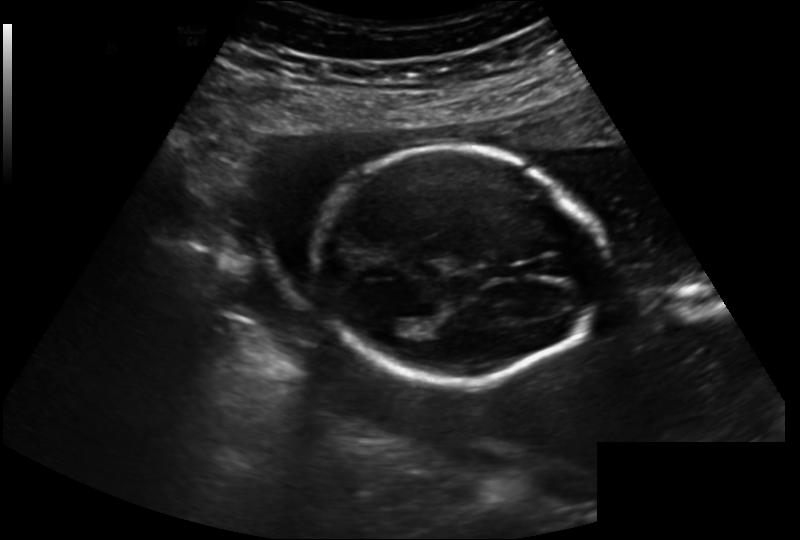
From this fetal ultrasound, estimate the head circumference (image width 161.6 mm).

Head circumference: 174.1 mm.